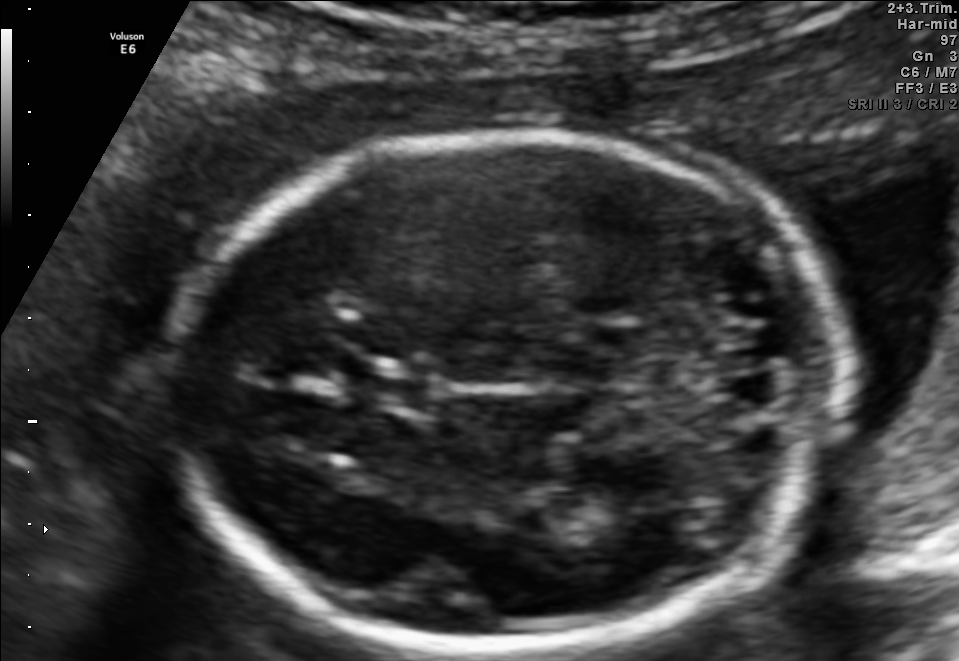
Fetal brain, trans-thalamic plane. Locate the fetal head.

Head: [168,135,849,648]